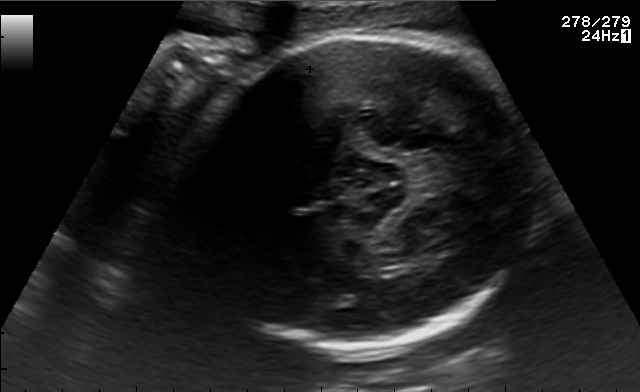
Which standard ultrasound plane is shown: fetal abdomen, fetal brain, fetal femur, fetal thorax, maternal cervix, or other? If it's fetal brain and one of the three standard brain planes (trans-thalamic, trans-cerebellum, trans-ventricular), name which.

Fetal brain (trans-thalamic plane)